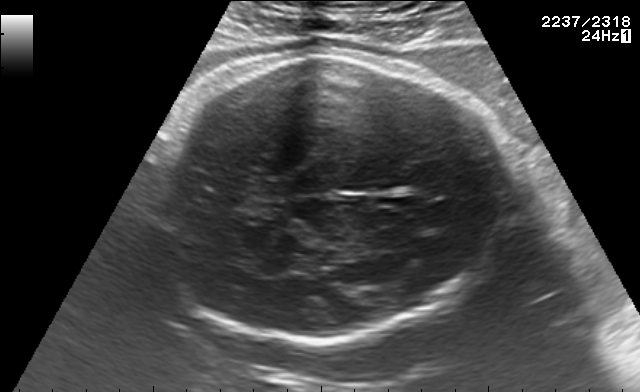
Identify the standard plane in this ultrasound image: fetal abdomen, fetal brain, fetal femur, fetal thorax, maternal cervix, or other. If it's fetal brain and one of the three standard brain planes (trans-thalamic, trans-cerebellum, trans-ventricular), name which.

Fetal brain (trans-thalamic plane)